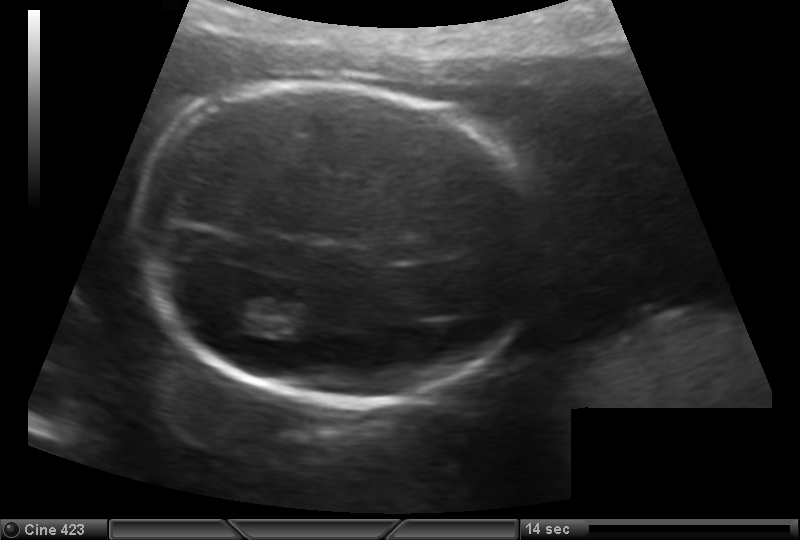
Estimate the fetal head circumference from this 2D ultrasound.

Head circumference: 177.4 mm (image width 117.9 mm).